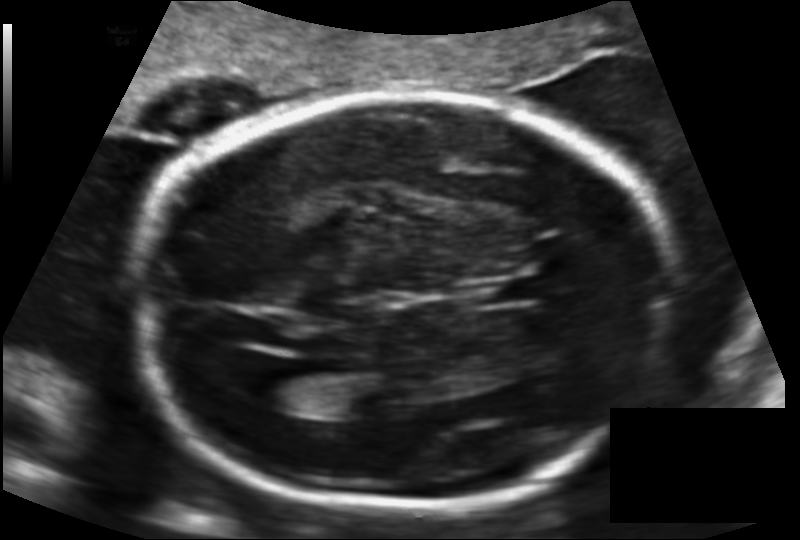
In this fetal head ultrasound, give the bounding box of the lateral ventricle. Image width: 113.0 mm.

[243,358,320,415]